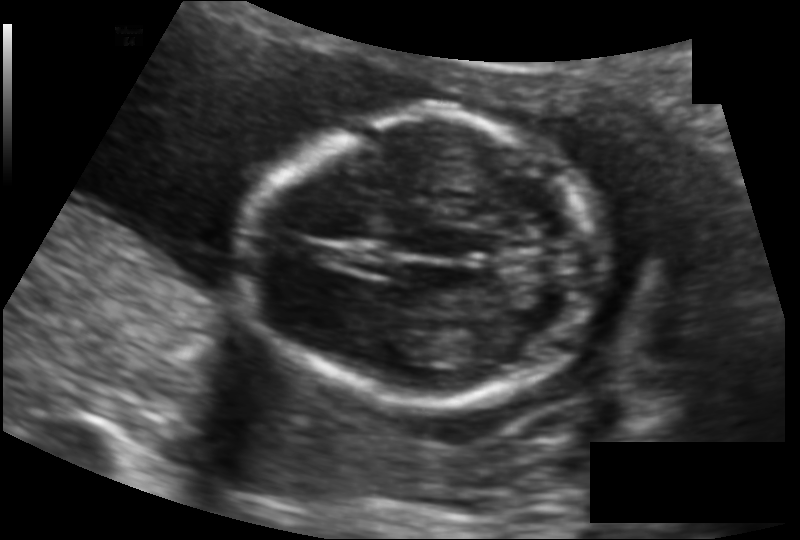
In this fetal head ultrasound, give bounding boxes for the head outline, cavum septum pellucidum (CSP), and lateral ventricle (LV), where visible. Image width: 97.8 mm.

Head: [243,114,601,401]